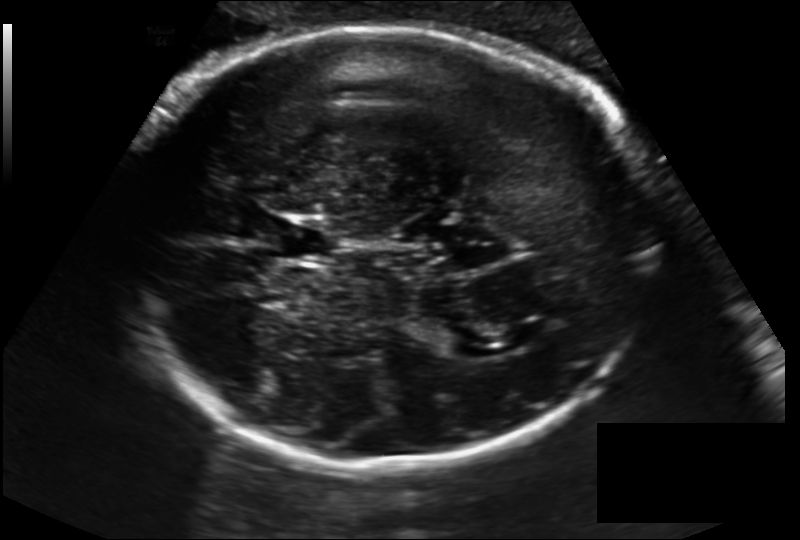
In this fetal head ultrasound, give the bounding box of the cavum septum pellucidum. Image width: 155.1 mm.

[260,215,332,264]